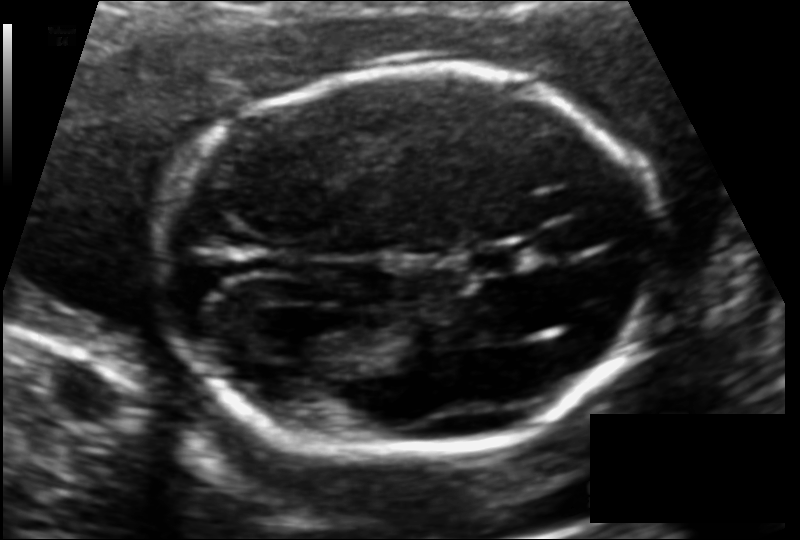
In this fetal head ultrasound, give bounding boxes for the head outline, cavum septum pellucidum (CSP), and lateral ventricle (LV), where visible. Image width: 93.1 mm.

Head: [159,72,661,453]
CSP: [467,243,524,275]
Lateral ventricle: [273,308,348,360]